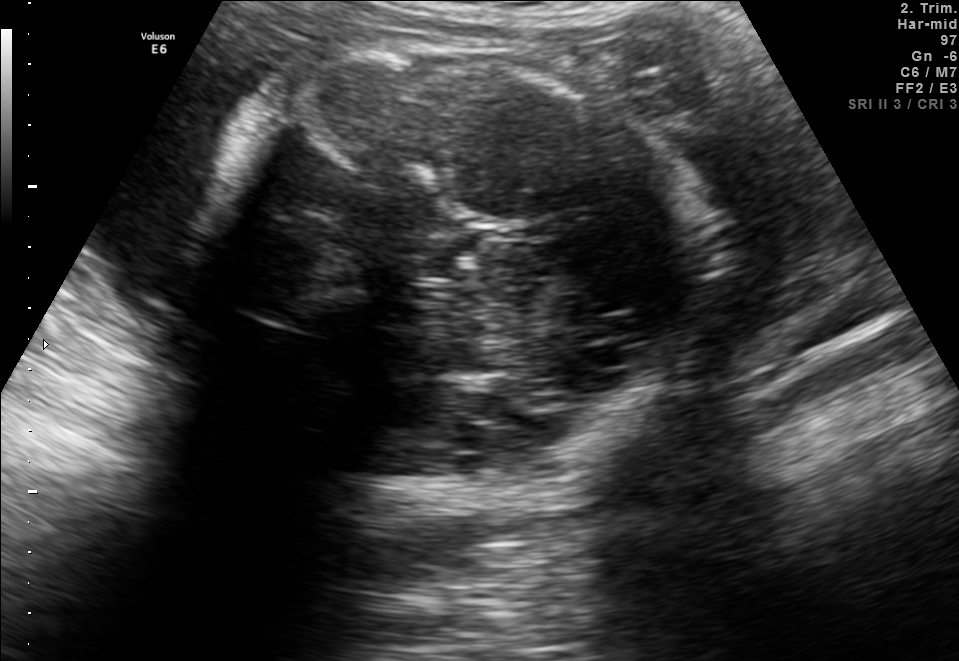
Which standard ultrasound plane is shown: fetal abdomen, fetal brain, fetal femur, fetal thorax, maternal cervix, or other? If it's fetal brain and one of the three standard brain planes (trans-thalamic, trans-cerebellum, trans-ventricular), name which.

Fetal brain